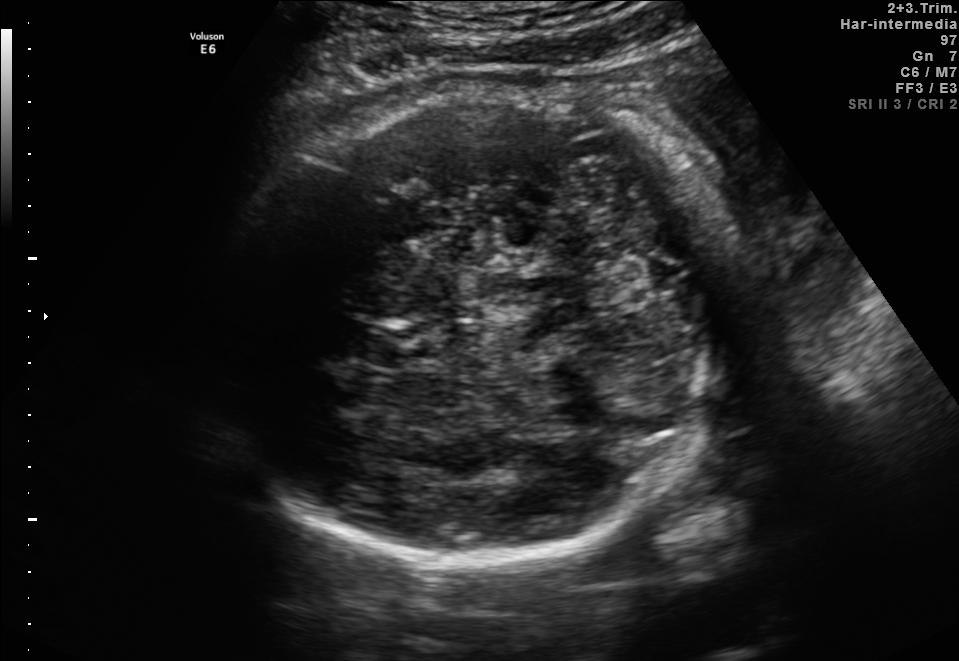
Fetal brain, trans-thalamic plane. Locate the fetal head and, if visible, the cavum septum pellucidum (CSP) and lateral ventricle (LV). Give bounding boxes as [x1,y1,x2,y2].

Head: [207,90,730,563]